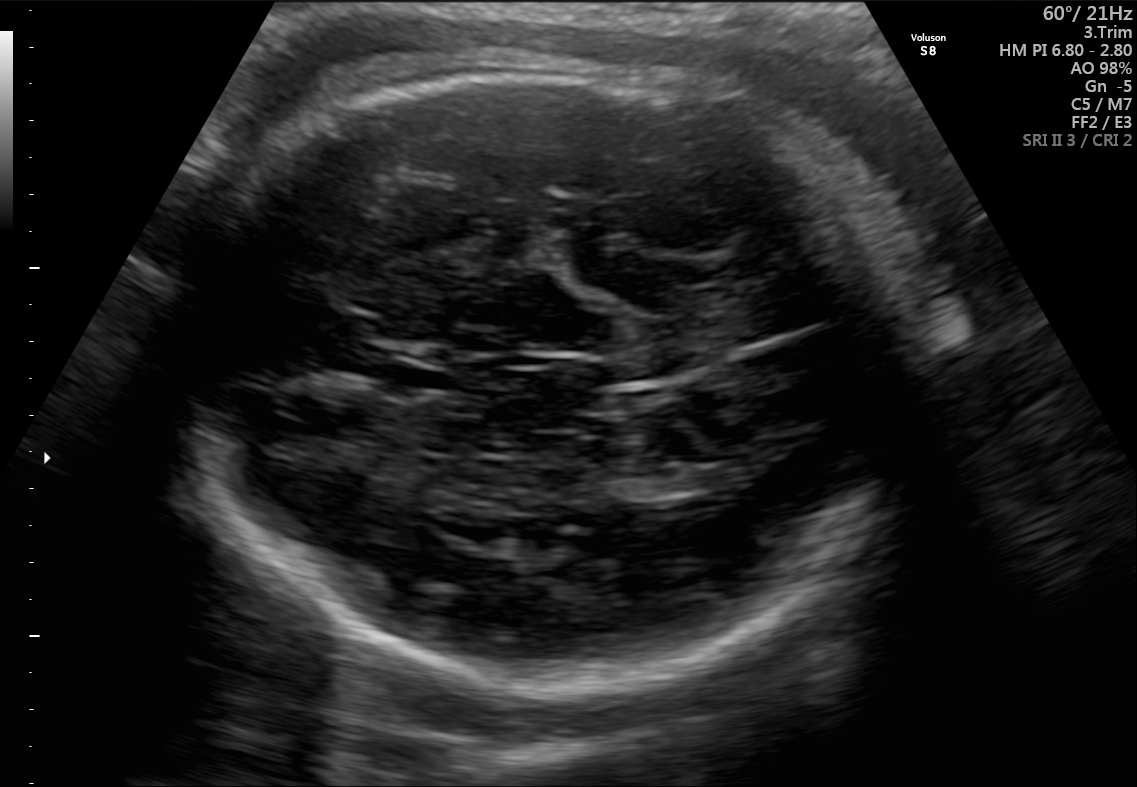
In this fetal brain, trans-thalamic plane, give bounding boxes for the head outline, cavum septum pellucidum (CSP), and lateral ventricle (LV), where visible.

Head: [167,67,918,682]
CSP: [380,355,457,396]
Lateral ventricle: [687,456,753,493]